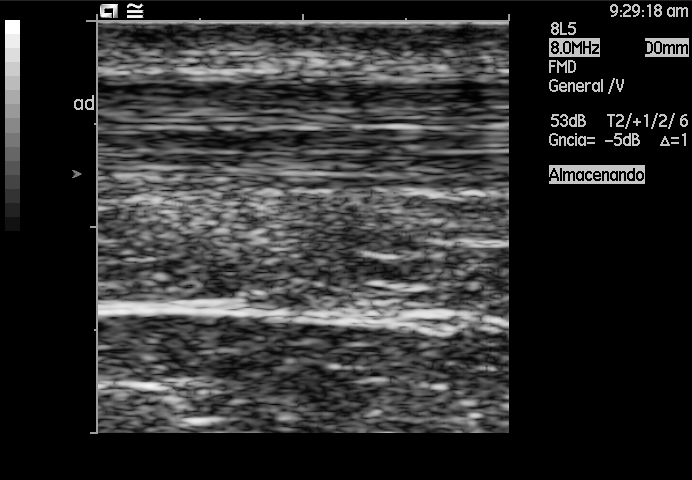
Identify the standard plane in this ultrasound image: fetal abdomen, fetal brain, fetal femur, fetal thorax, maternal cervix, or other. If it's fetal brain and one of the three standard brain planes (trans-thalamic, trans-cerebellum, trans-ventricular), name which.

Other